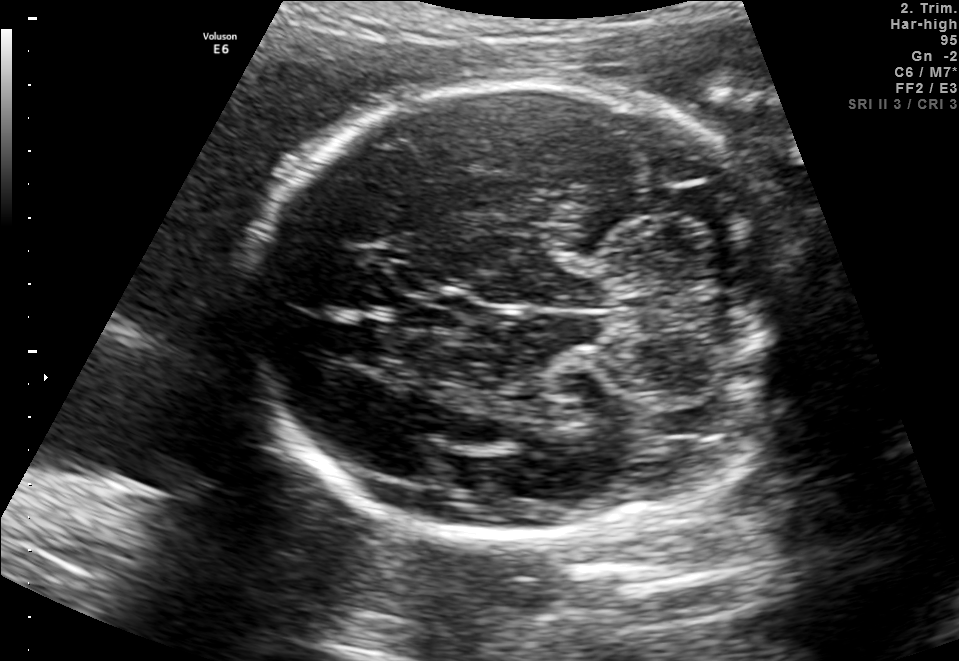
Fetal brain, trans-cerebellum plane. Locate the fetal head and, if visible, the cavum septum pellucidum (CSP) and lateral ventricle (LV). Give bounding boxes as [x1,y1,x2,y2].

Head: [247,80,790,539]
CSP: [402,292,466,332]